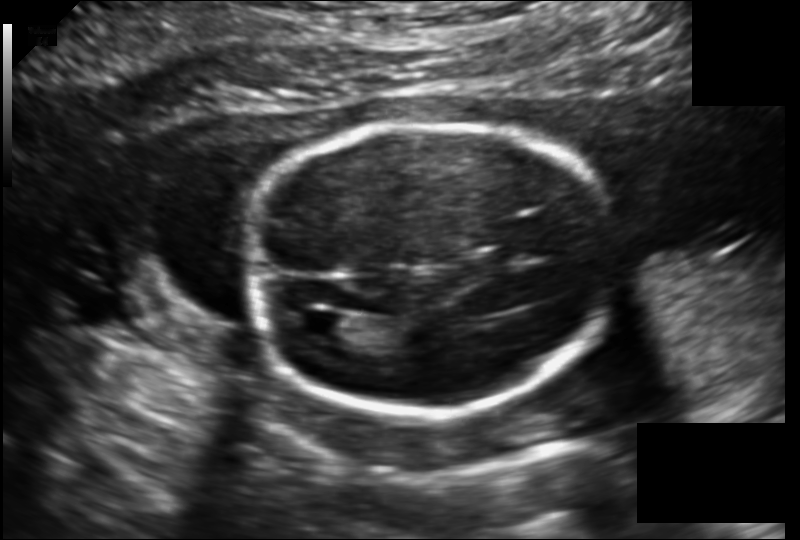
Fetal head ultrasound. Image width: 119.0 mm. Locate the lateral ventricle.

Lateral ventricle: [297,308,351,344]